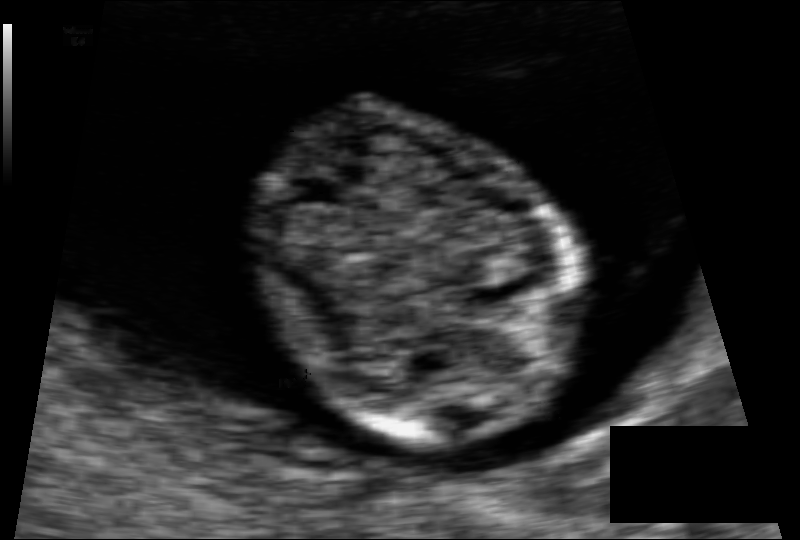
Fetal head ultrasound. Image width: 49.5 mm. Locate the fetal head.

Head: [251,99,576,438]